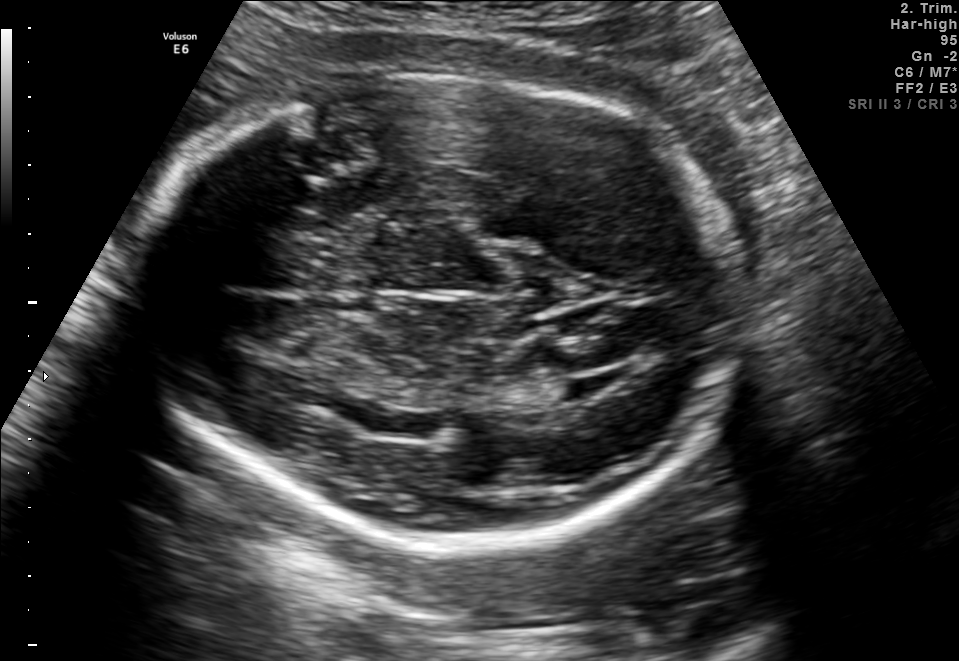
In this fetal brain, trans-thalamic plane, give the bounding box of the lateral ventricle.

[533,375,592,407]